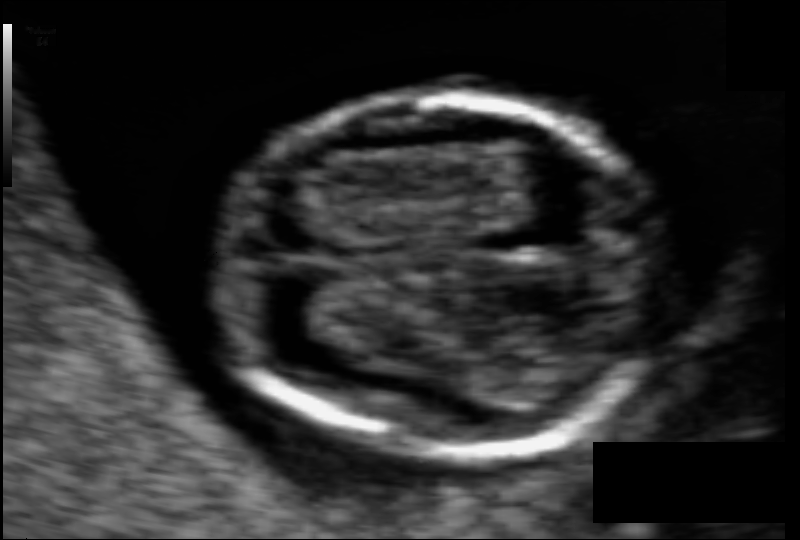
In this fetal head ultrasound, give the bounding box of the fetal head. Image width: 44.9 mm.

[214,98,671,450]